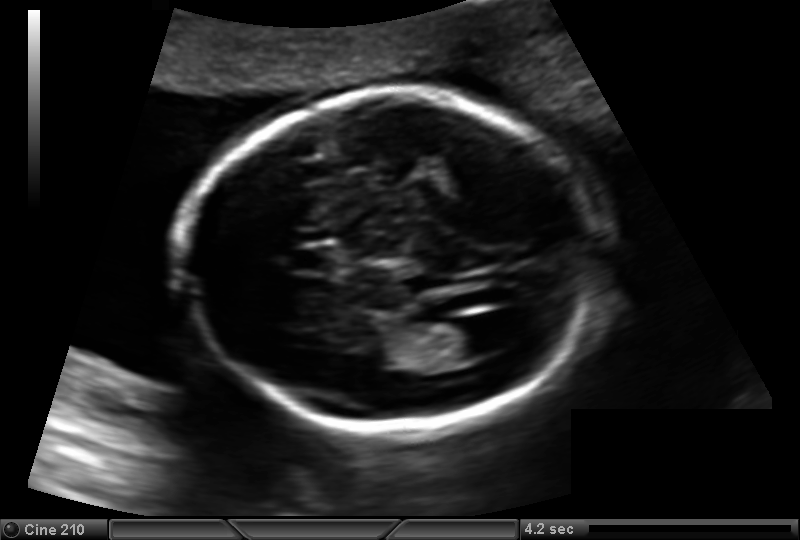
In this fetal head ultrasound, give the bounding box of the cavum septum pellucidum. Image width: 109.7 mm.

[292,246,334,273]